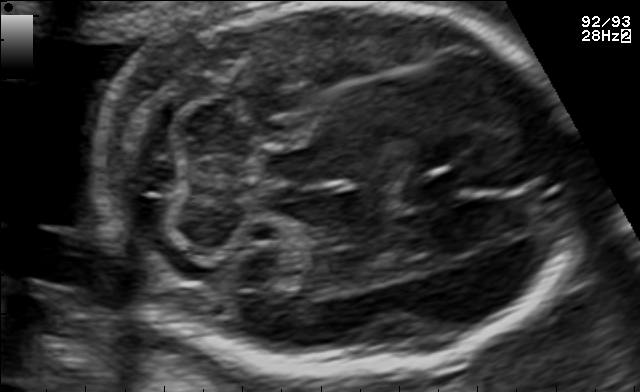
Fetal brain, trans-cerebellum plane. Locate the fetal head and, if visible, the cavum septum pellucidum (CSP) and lateral ventricle (LV). Give bounding boxes as [x1,y1,x2,y2].

Head: [102,2,570,381]
CSP: [412,161,476,208]